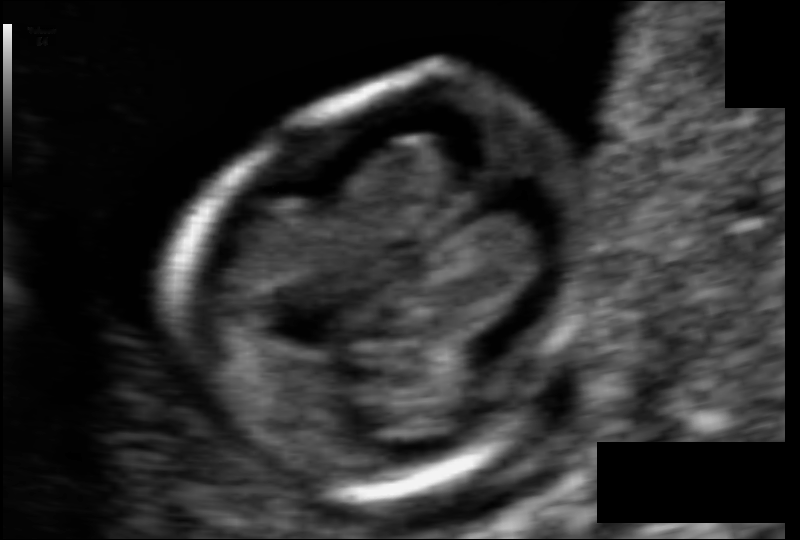
Estimate the fetal head circumference from this 2D ultrasound. Image width: 44.1 mm.

Head circumference: 73.0 mm.